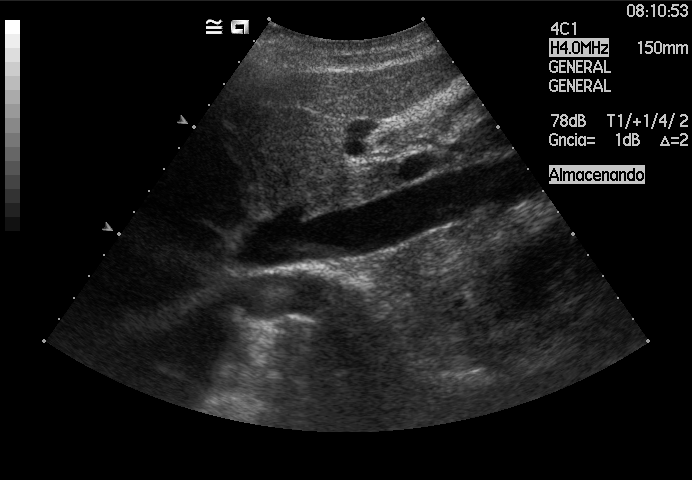
Which standard ultrasound plane is shown: fetal abdomen, fetal brain, fetal femur, fetal thorax, maternal cervix, or other? If it's fetal brain and one of the three standard brain planes (trans-thalamic, trans-cerebellum, trans-ventricular), name which.

Other